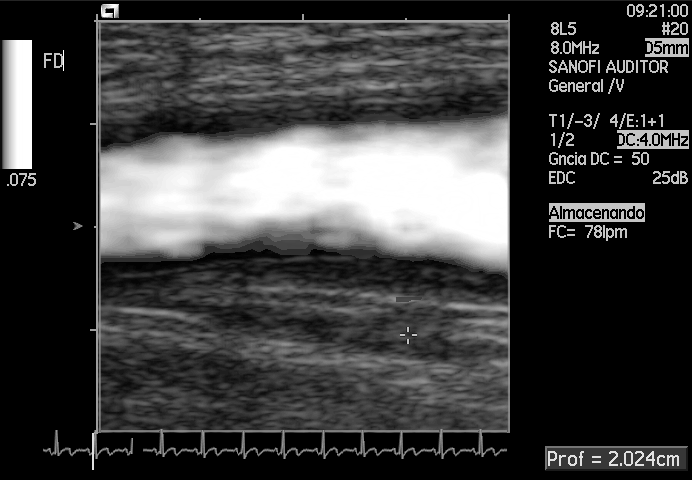
This is a 2D ultrasound frame. Does it show fetal abdomen, fetal brain, fetal femur, fetal thorax, maternal cervix, or other? If it's fetal brain and one of the three standard brain planes (trans-thalamic, trans-cerebellum, trans-ventricular), name which.

Other